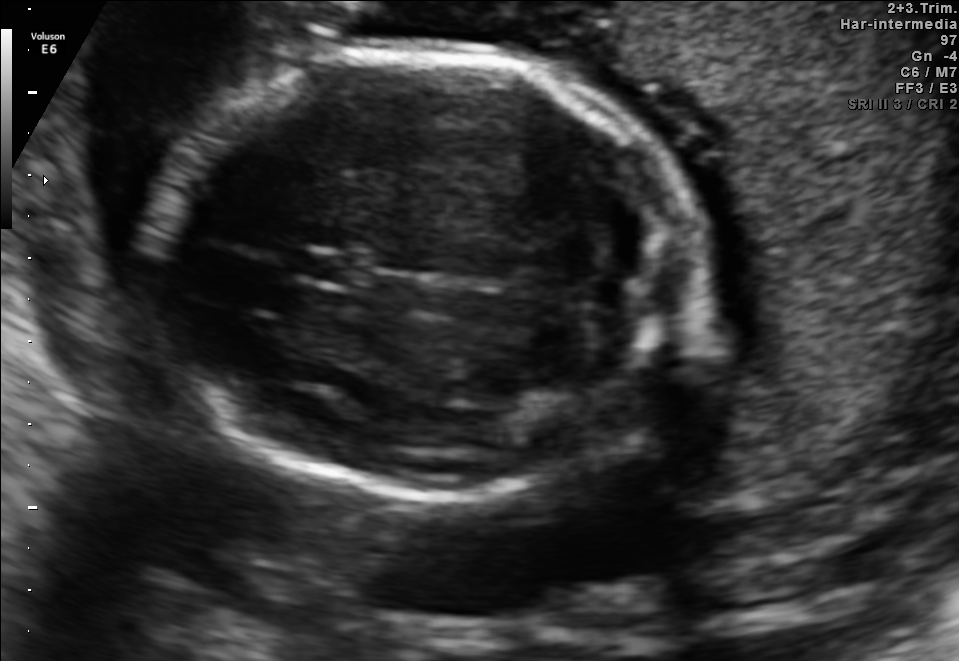
In this fetal brain, trans-cerebellum plane, give bounding boxes for the head outline, cavum septum pellucidum (CSP), and lateral ventricle (LV), where visible.

Head: [154,49,701,496]
CSP: [288,243,366,291]